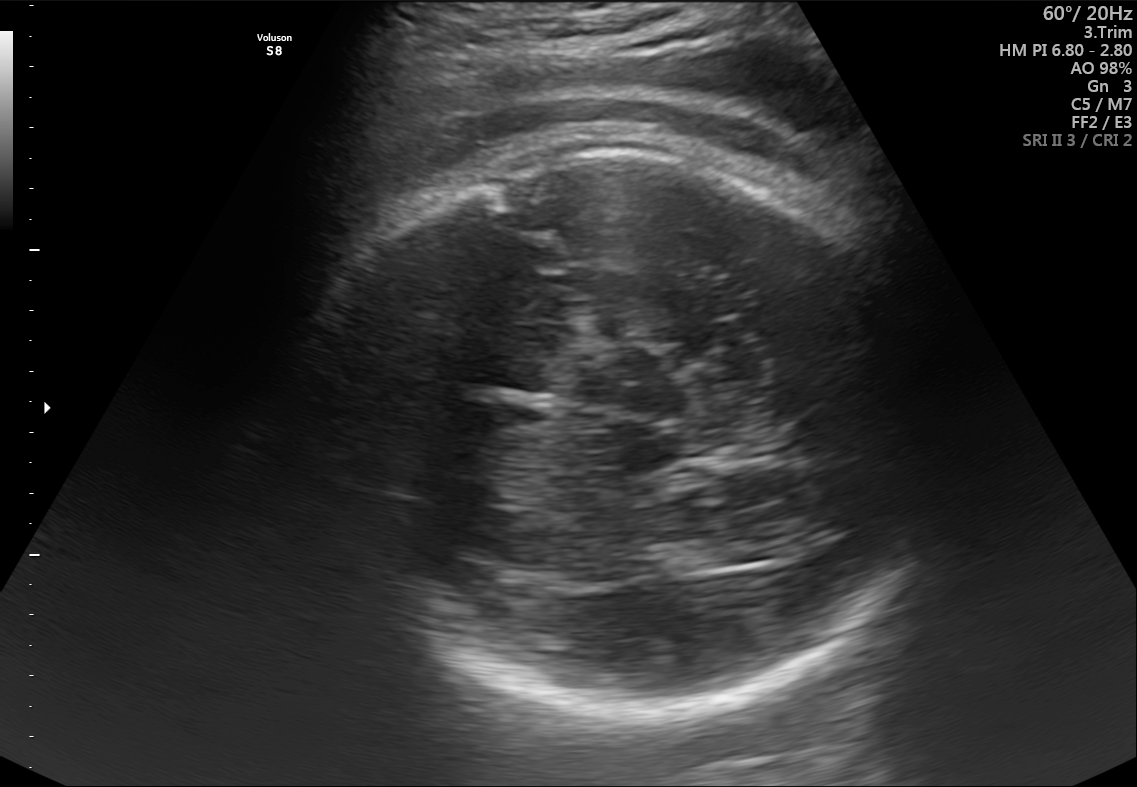
In this fetal brain, trans-thalamic plane, give the bounding box of the fetal head.

[293,140,963,725]